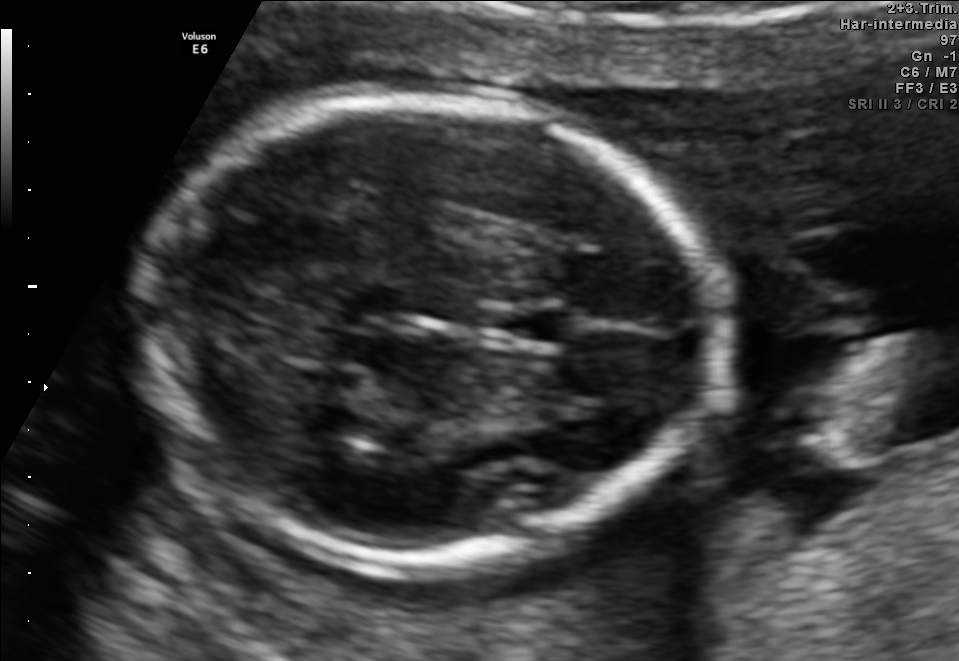
This is a 2D ultrasound frame. Does it show fetal abdomen, fetal brain, fetal femur, fetal thorax, maternal cervix, or other? If it's fetal brain and one of the three standard brain planes (trans-thalamic, trans-cerebellum, trans-ventricular), name which.

Fetal brain (trans-thalamic plane)